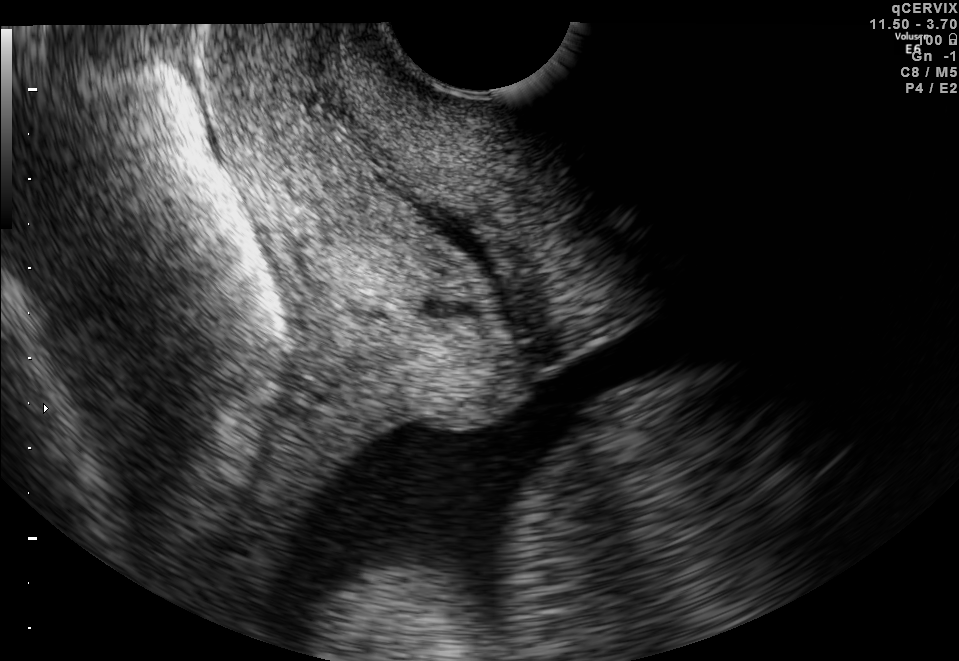
Classify this ultrasound image as one of these — fetal abdomen, fetal brain, fetal femur, fetal thorax, maternal cervix, or other. If it's fetal brain and one of the three standard brain planes (trans-thalamic, trans-cerebellum, trans-ventricular), name which.

Maternal cervix